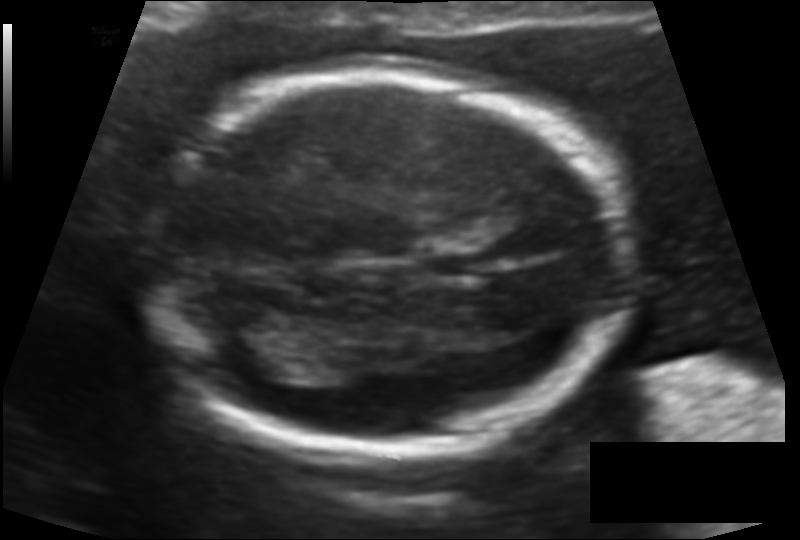
What is the fetal head circumference? Image width is 92.6 mm.

159.5 mm